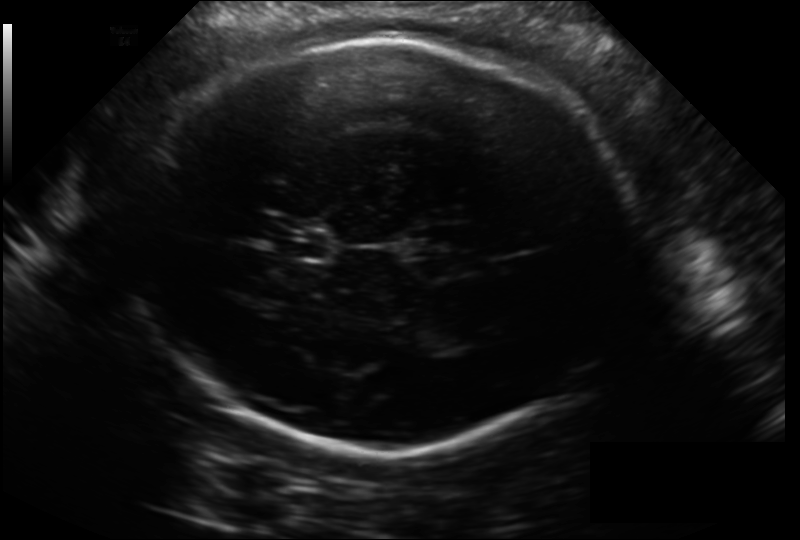
In this fetal head ultrasound, give bounding boxes for the head outline, cavum septum pellucidum (CSP), and lateral ventricle (LV), where visible. Image width: 168.5 mm.

Head: [130,37,630,451]
CSP: [272,222,330,263]